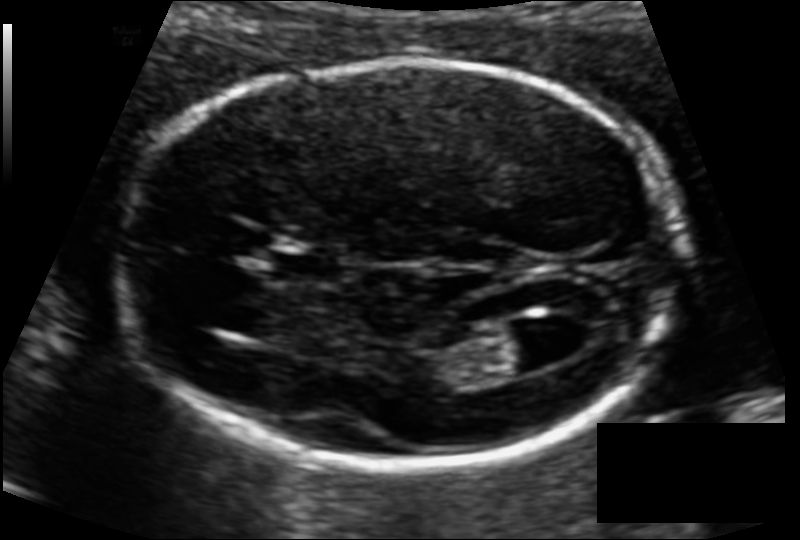
Fetal head ultrasound. Image width: 83.4 mm. Locate the fetal head.

Head: [121,60,686,462]